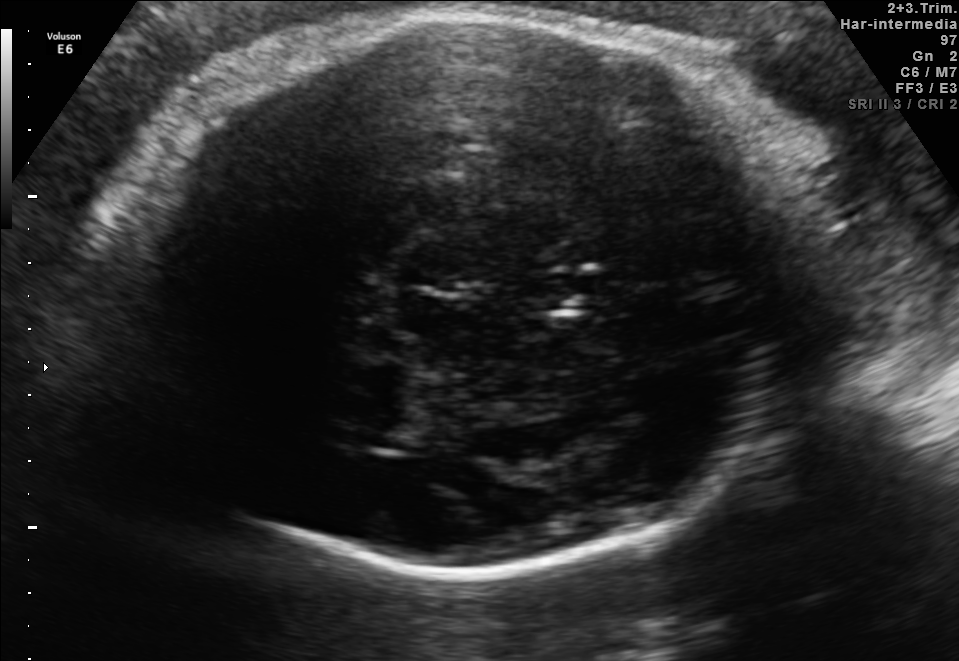
Fetal brain, trans-thalamic plane. Locate the cavum septum pellucidum.

CSP: [530,275,597,309]